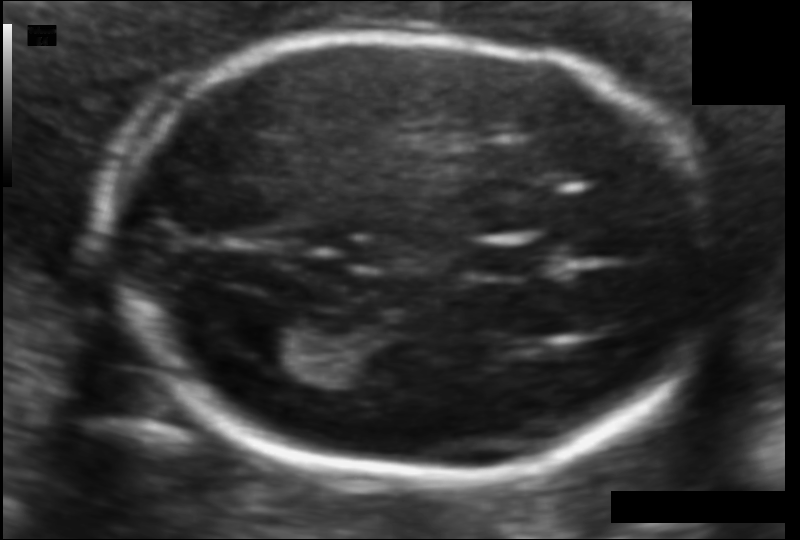
What is the fetal head circumference? Image width is 75.5 mm.

163.1 mm